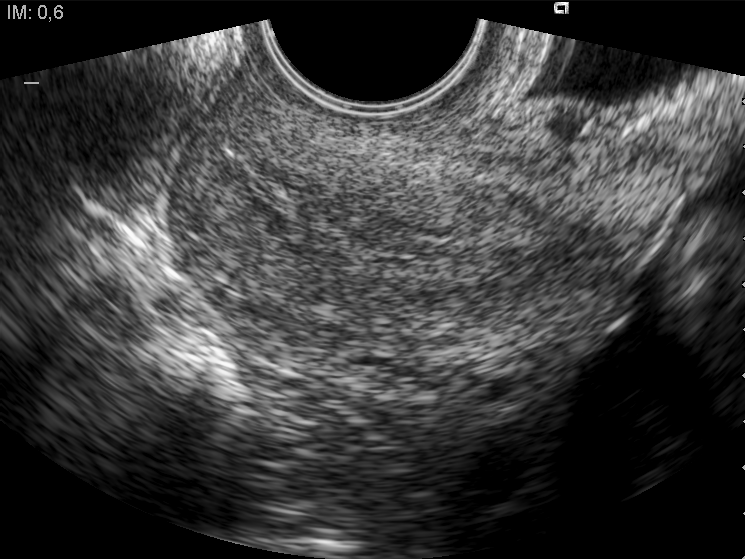
This is a 2D ultrasound frame. Does it show fetal abdomen, fetal brain, fetal femur, fetal thorax, maternal cervix, or other? If it's fetal brain and one of the three standard brain planes (trans-thalamic, trans-cerebellum, trans-ventricular), name which.

Maternal cervix